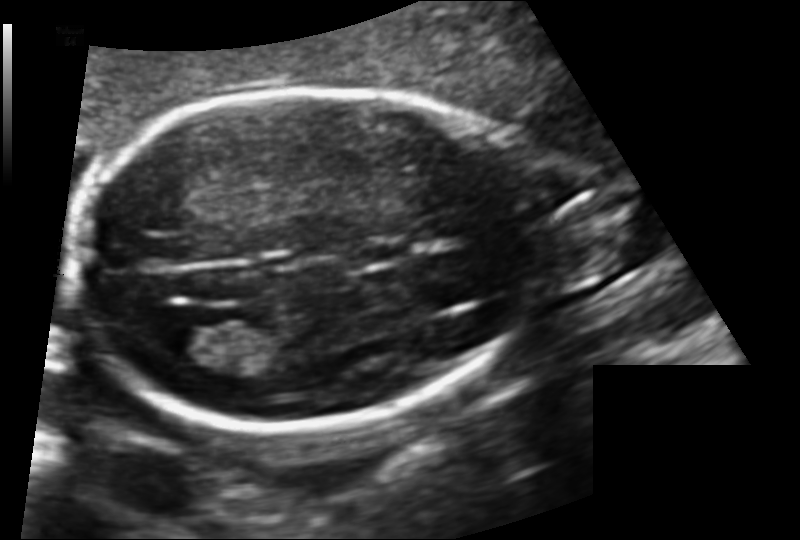
Fetal head ultrasound. Image width: 102.4 mm. Where is the lateral ventricle?

Lateral ventricle bounding box: [167,319,246,363]